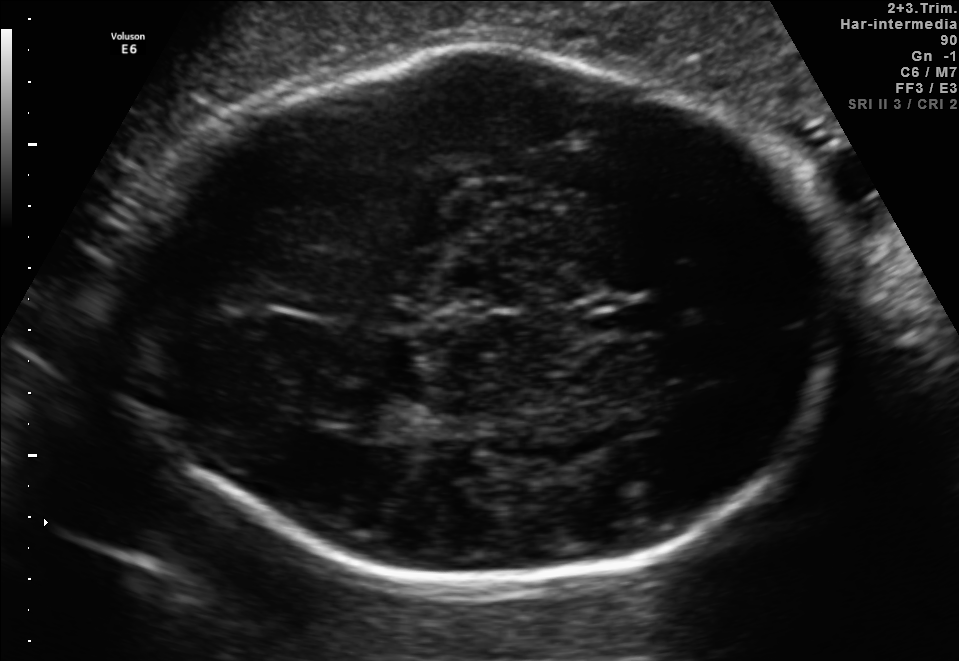
Fetal brain, trans-thalamic plane. Locate the fetal head.

Head: [102,50,841,579]